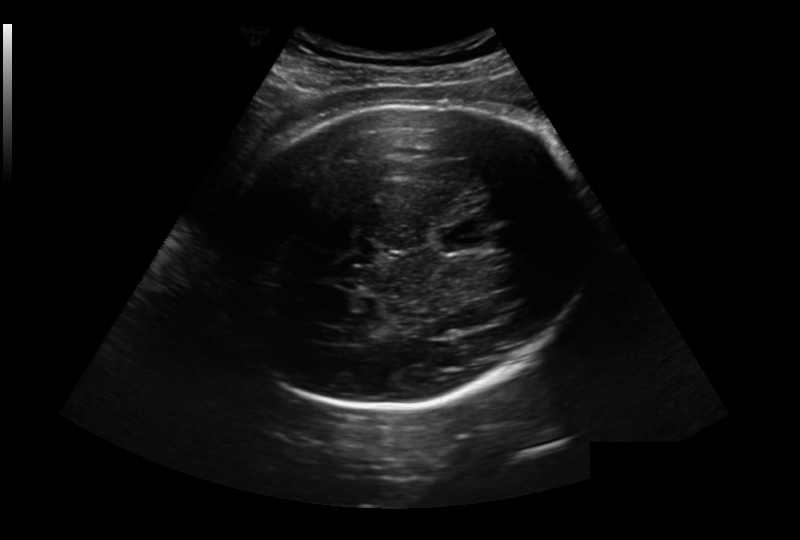
From this fetal ultrasound, estimate the head circumference (image width 224.8 mm).

Head circumference: 305.2 mm.